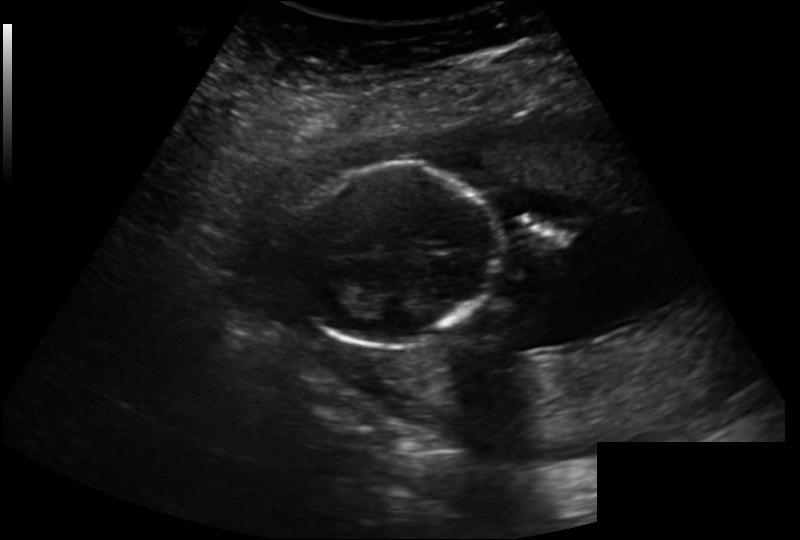
Fetal head ultrasound. Image width: 161.6 mm. Where is the fetal head?

Head bounding box: [294,162,496,349]